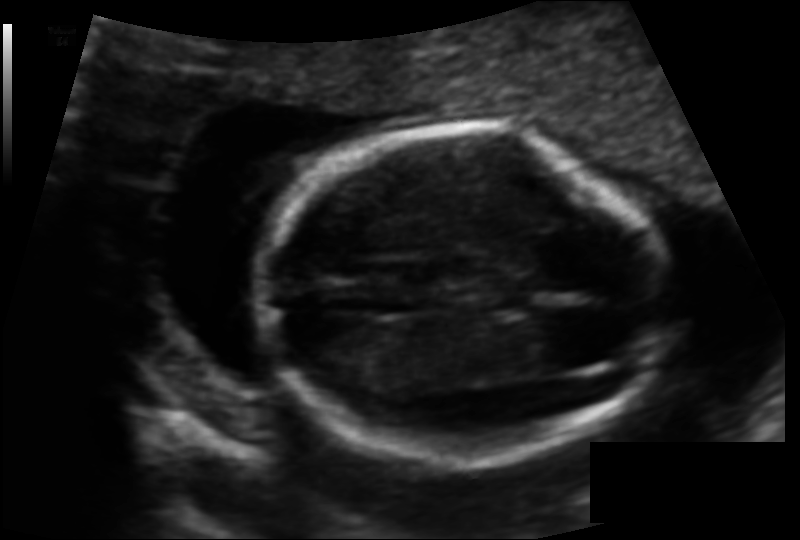
In this fetal head ultrasound, give the bounding box of the fetal head. Image width: 81.7 mm.

[263,127,666,463]